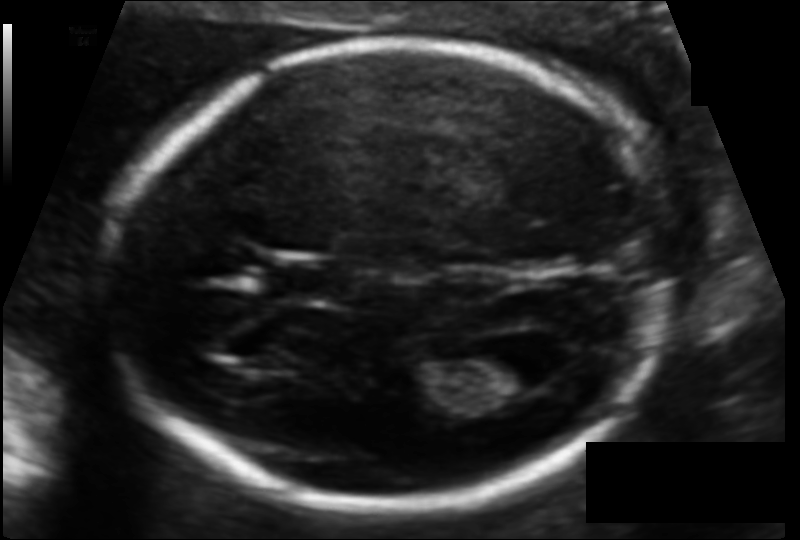
Estimate the fetal head circumference from this 2D ultrasound. Image width: 82.6 mm.

Head circumference: 172.9 mm.